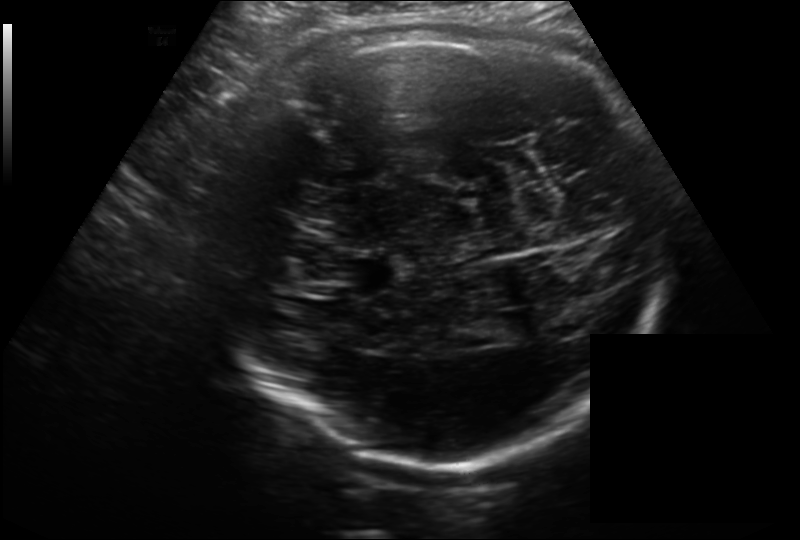
In this fetal head ultrasound, give bounding boxes for the head outline, cavum septum pellucidum (CSP), and lateral ventricle (LV), where visible. Image width: 171.5 mm.

Head: [218,16,664,459]
CSP: [336,254,400,293]